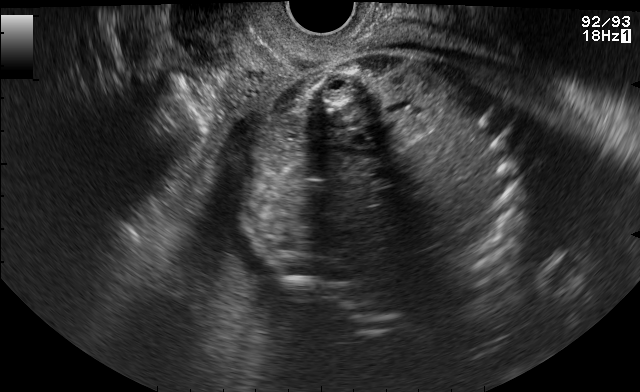
Which standard ultrasound plane is shown: fetal abdomen, fetal brain, fetal femur, fetal thorax, maternal cervix, or other? If it's fetal brain and one of the three standard brain planes (trans-thalamic, trans-cerebellum, trans-ventricular), name which.

Other